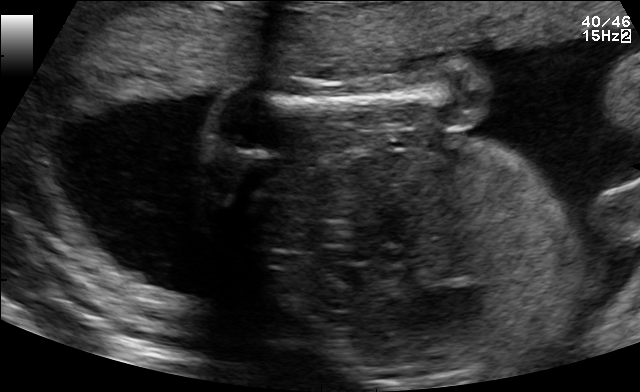
Identify the standard plane in this ultrasound image: fetal abdomen, fetal brain, fetal femur, fetal thorax, maternal cervix, or other. If it's fetal brain and one of the three standard brain planes (trans-thalamic, trans-cerebellum, trans-ventricular), name which.

Other